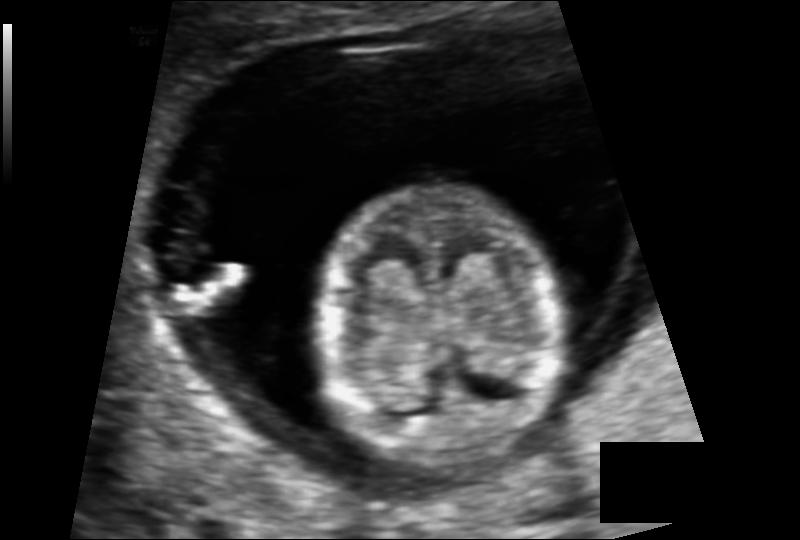
From this fetal ultrasound, estimate the head circumference (image width 71.8 mm).

Head circumference: 75.3 mm.